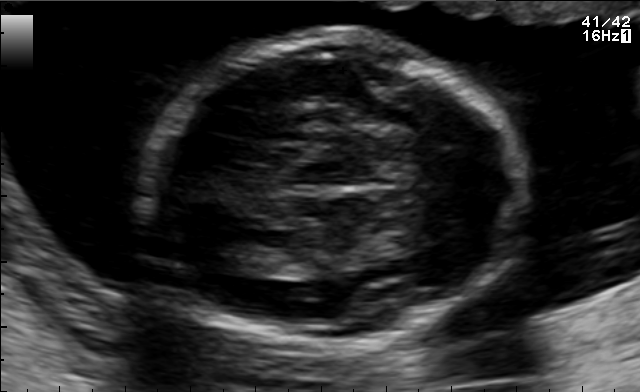
In this fetal brain, trans-thalamic plane, give the bounding box of the fetal head.

[136,35,529,351]